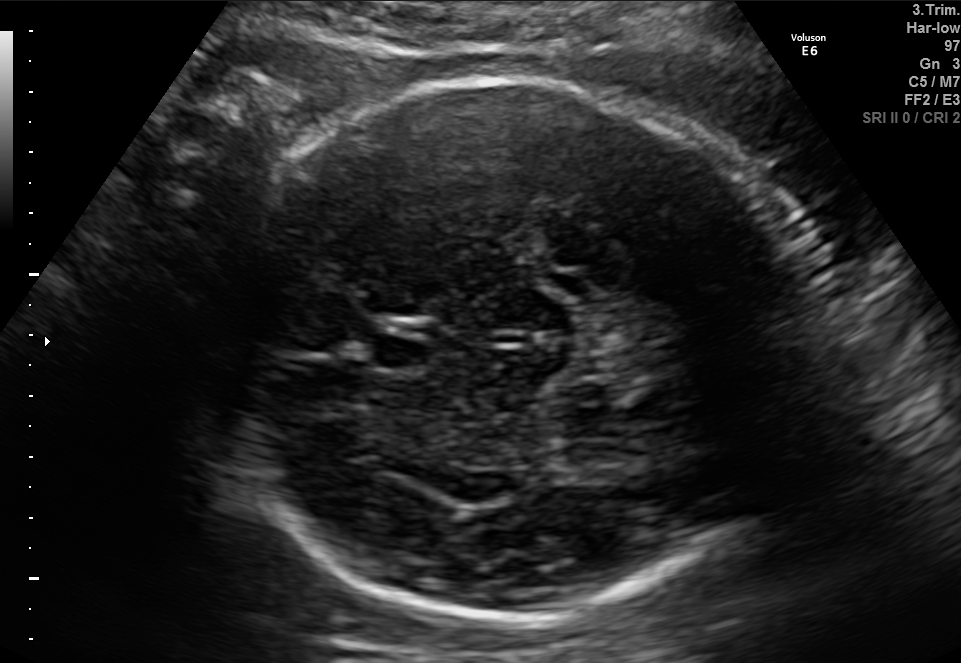
Fetal brain, trans-thalamic plane. Where is the cavum septum pellucidum?

CSP bounding box: [373,334,433,371]